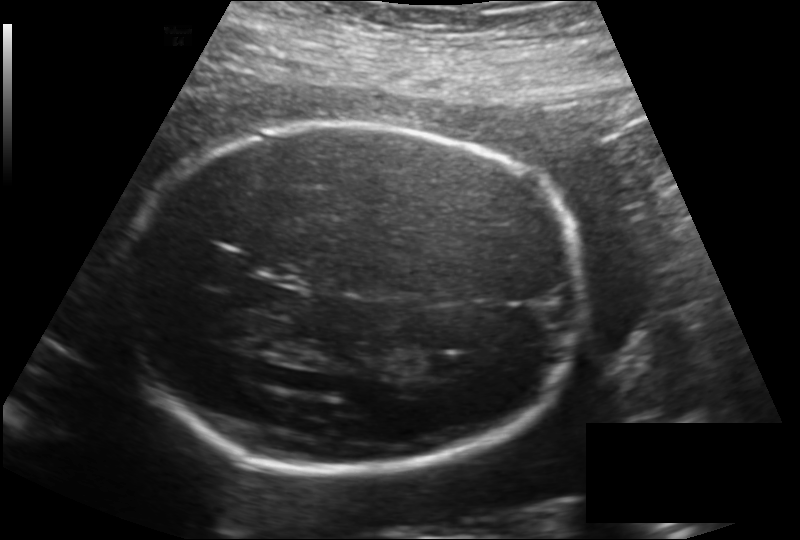
In this fetal head ultrasound, give the bounding box of the fetal head. Image width: 149.9 mm.

[122,125,585,475]